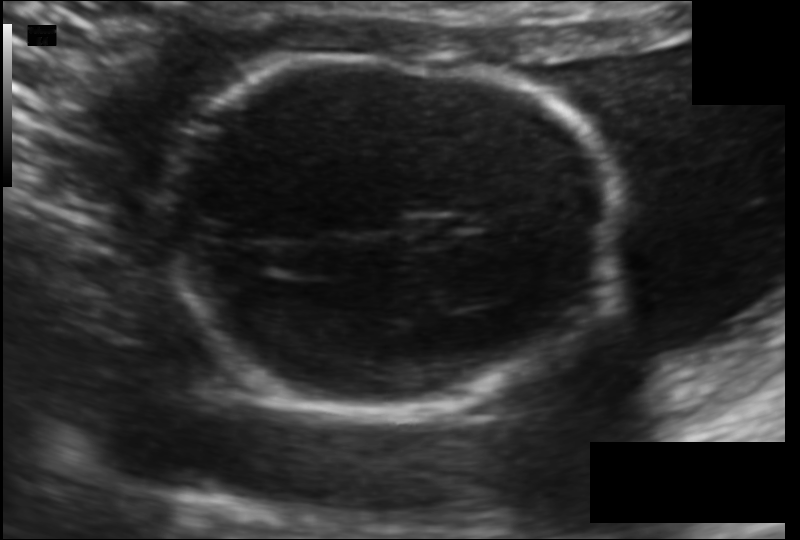
Fetal head ultrasound. Image width: 91.8 mm. Locate the fetal head.

Head: [165,57,620,416]